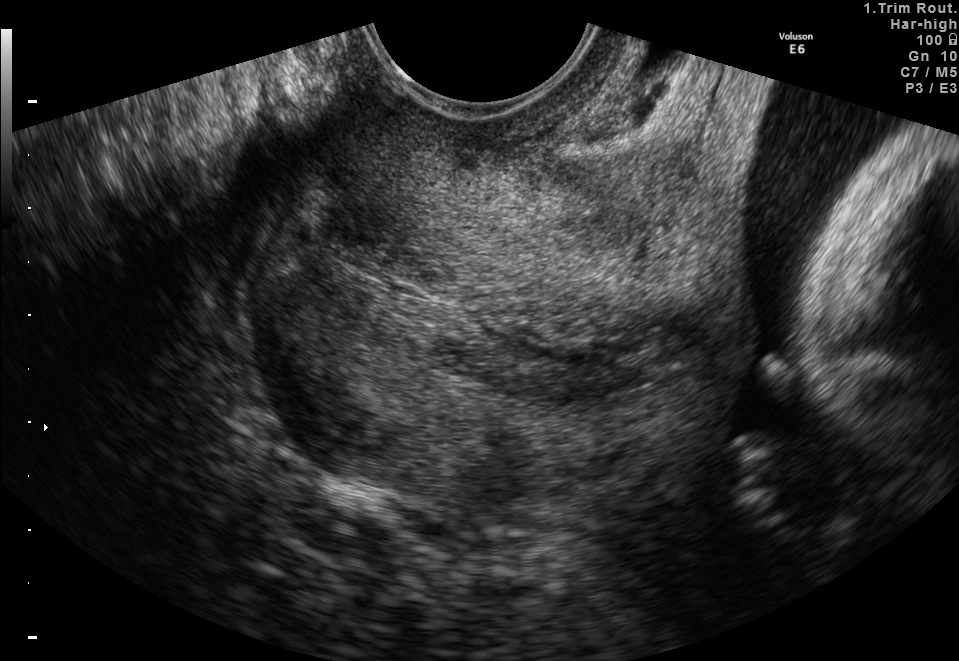
Which standard ultrasound plane is shown: fetal abdomen, fetal brain, fetal femur, fetal thorax, maternal cervix, or other? If it's fetal brain and one of the three standard brain planes (trans-thalamic, trans-cerebellum, trans-ventricular), name which.

Maternal cervix